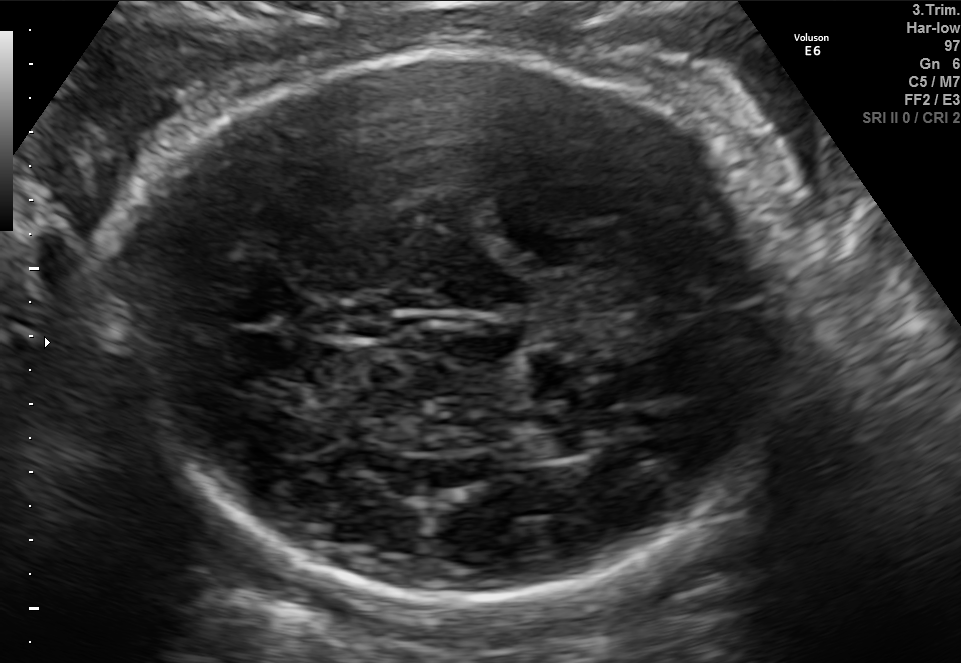
Fetal brain, trans-thalamic plane. Give [x1,y1,x2,y2] bounding boxes for each visible structure among: fetal head, CSP, LV.

Head: [120,57,799,606]
CSP: [337,304,397,336]
Lateral ventricle: [536,426,594,461]